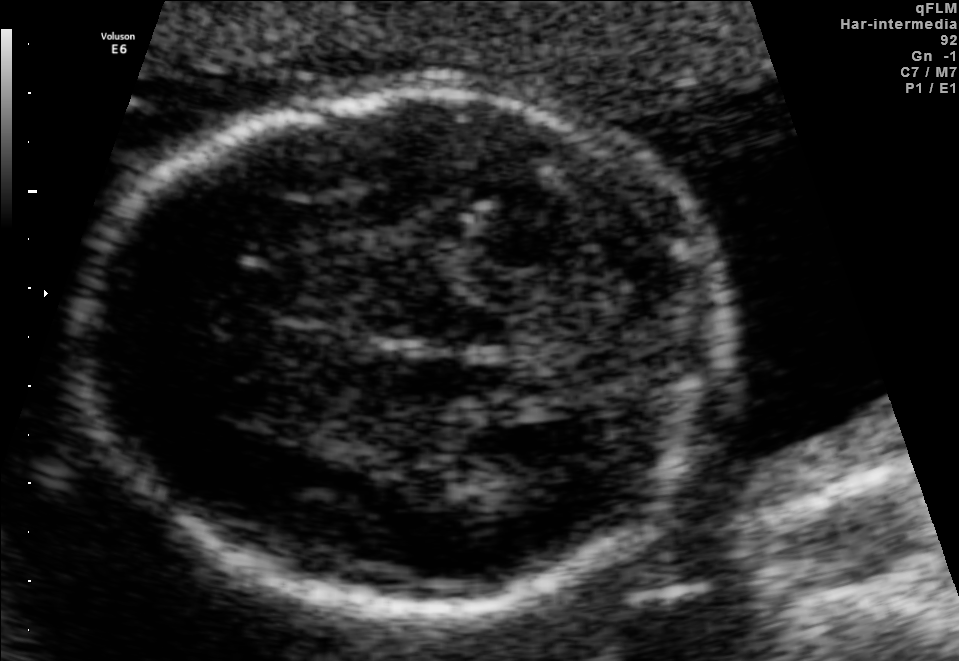
Fetal brain, trans-thalamic plane. Where is the fetal head?

Head bounding box: [77,91,740,604]